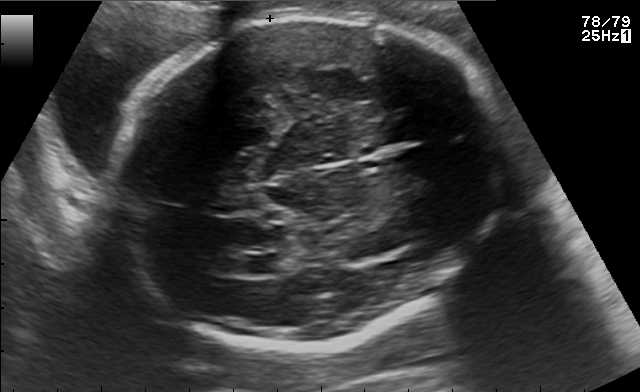
Fetal brain, trans-ventricular plane. Locate the fetal head and, if visible, the cavum septum pellucidum (CSP) and lateral ventricle (LV). Give bounding boxes as [x1,y1,x2,y2].

Head: [113,13,518,354]
Lateral ventricle: [233,253,282,274]